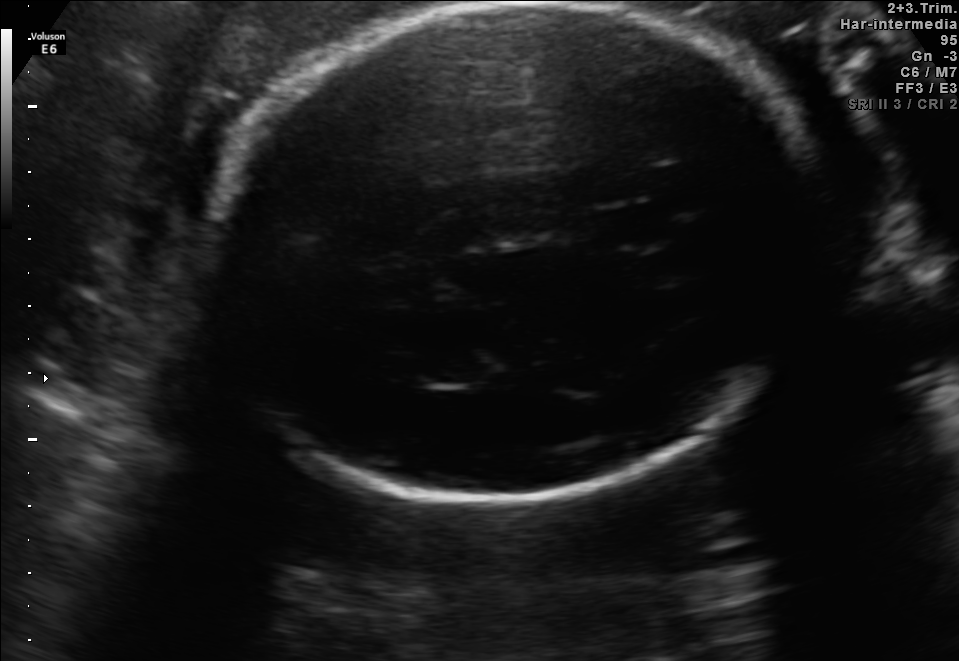
In this fetal brain, trans-thalamic plane, give the bounding box of the lateral ventricle.

[407,349,483,384]